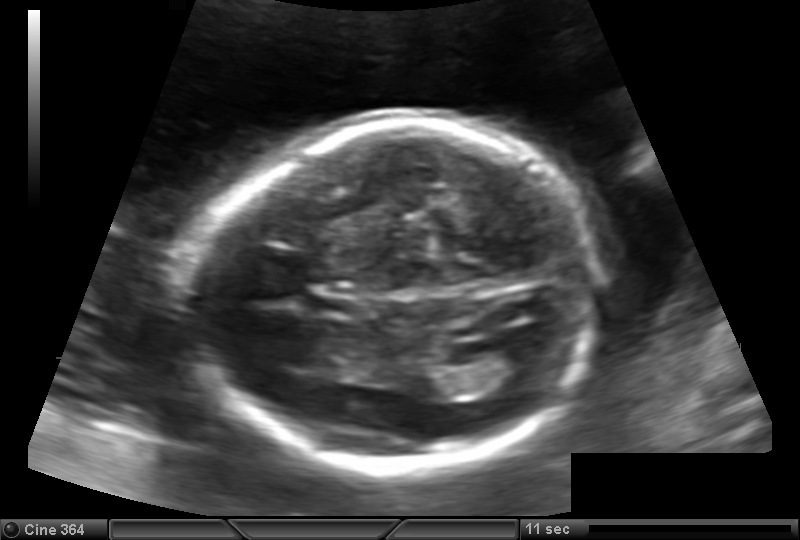
Fetal head ultrasound. Image width: 115.2 mm. Where is the cavum septum pellucidum?

CSP bounding box: [303,288,361,323]